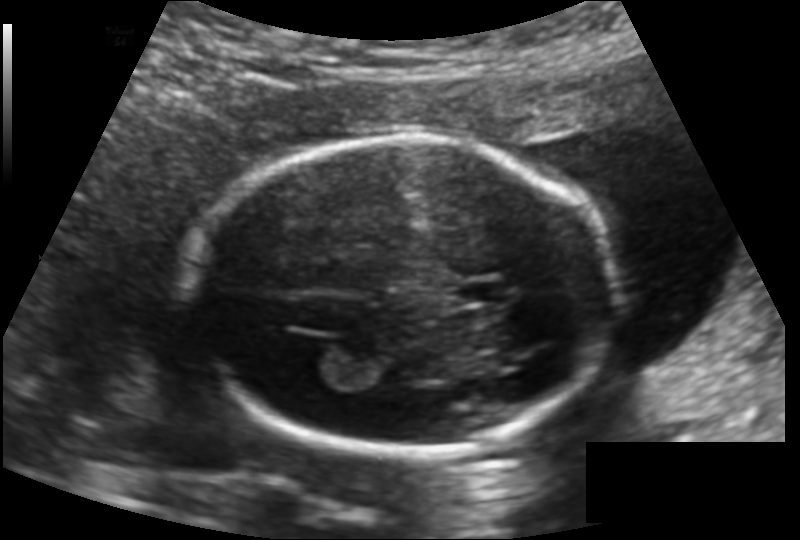
From this fetal ultrasound, estimate the head circumference (image width 109.1 mm).

Head circumference: 162.7 mm.